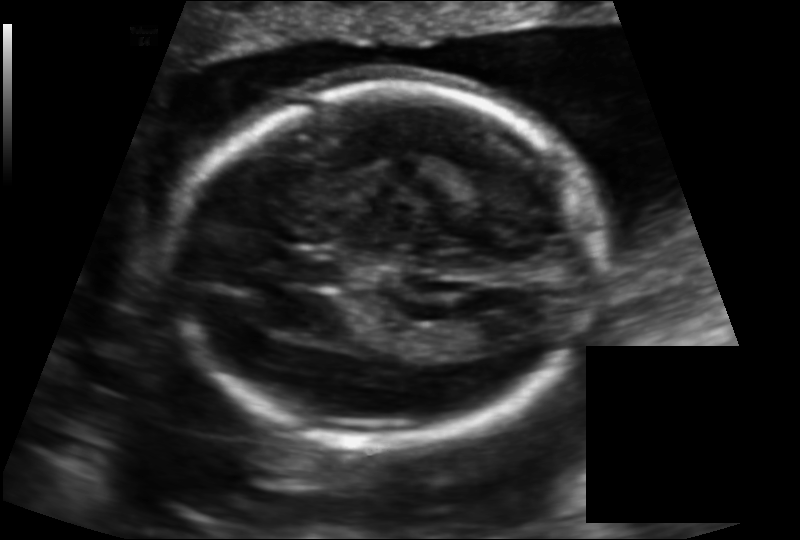
Fetal head ultrasound. Image width: 106.6 mm. Where is the fetal head?

Head bounding box: [173,86,596,440]